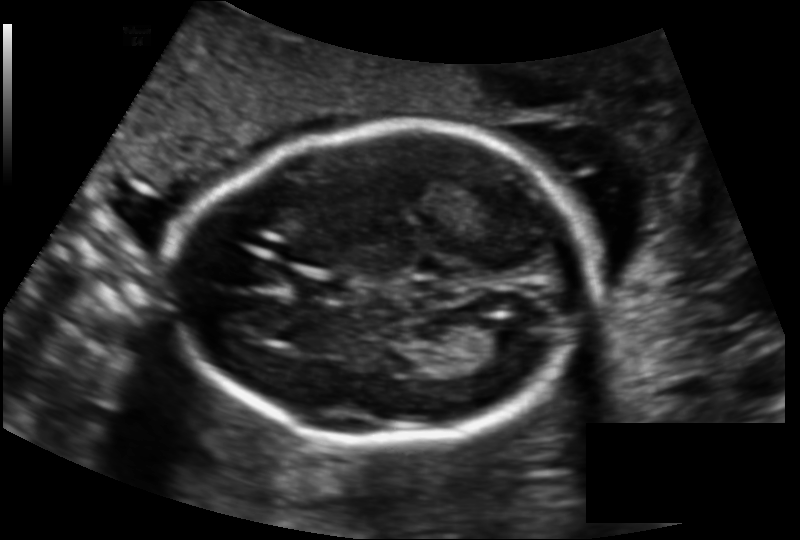
Fetal head ultrasound. Image width: 109.7 mm. Locate the fetal head and, if visible, the cavum septum pellucidum (CSP) and lateral ventricle (LV). Give bounding boxes as [x1,y1,x2,y2].

Head: [177,124,593,444]
CSP: [297,272,351,303]
Lateral ventricle: [469,315,532,364]